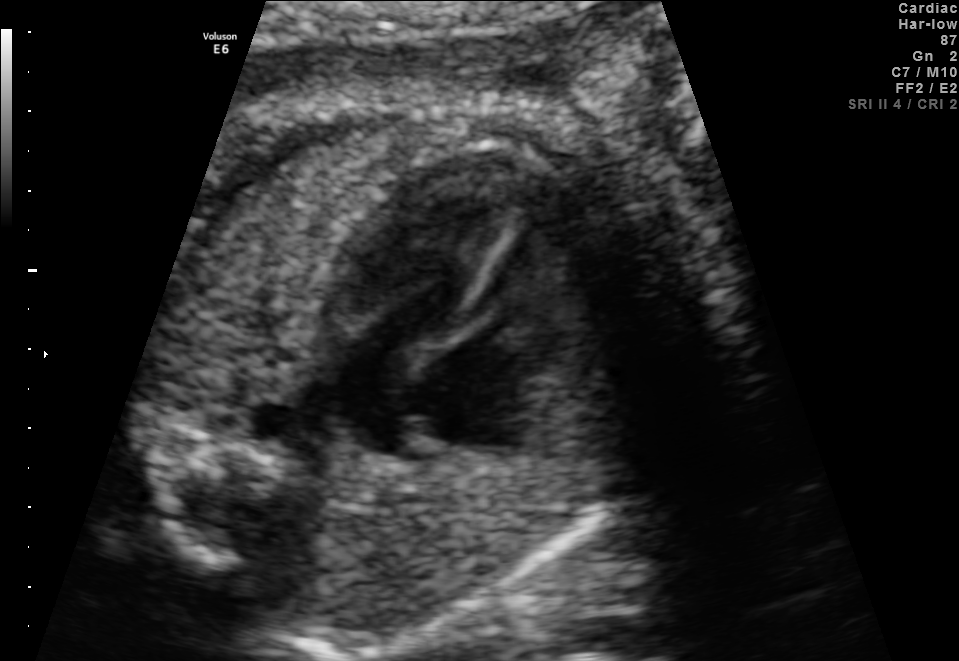
Classify this ultrasound image as one of these — fetal abdomen, fetal brain, fetal femur, fetal thorax, maternal cervix, or other. If it's fetal brain and one of the three standard brain planes (trans-thalamic, trans-cerebellum, trans-ventricular), name which.

Fetal thorax